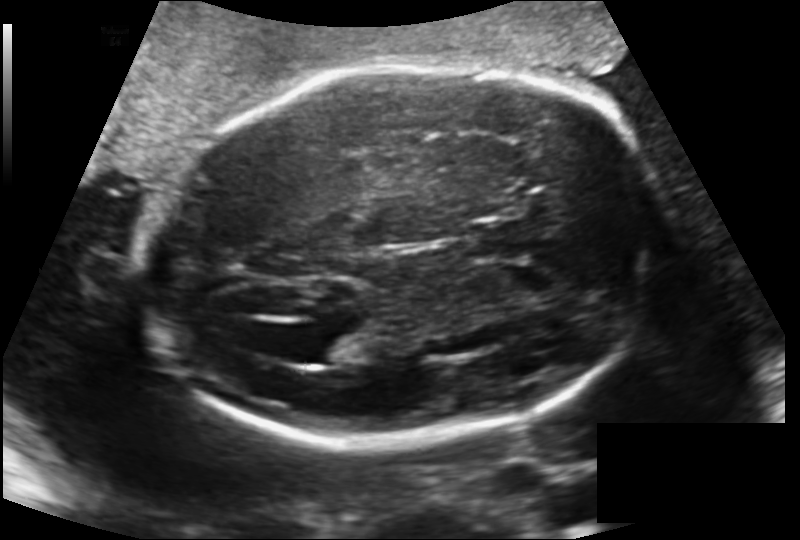
Estimate the fetal head circumference from this 2D ultrasound.

Head circumference: 246.6 mm (image width 136.0 mm).